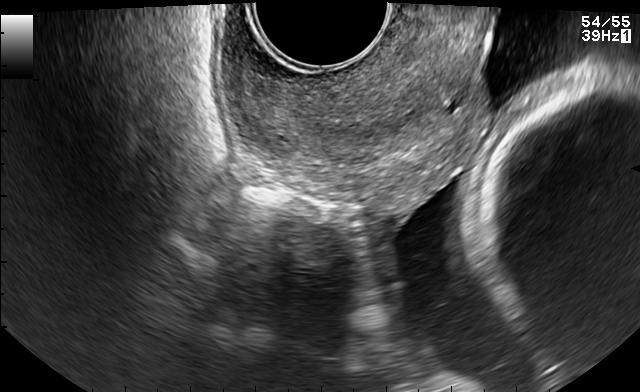
This is a 2D ultrasound frame. Does it show fetal abdomen, fetal brain, fetal femur, fetal thorax, maternal cervix, or other? If it's fetal brain and one of the three standard brain planes (trans-thalamic, trans-cerebellum, trans-ventricular), name which.

Maternal cervix